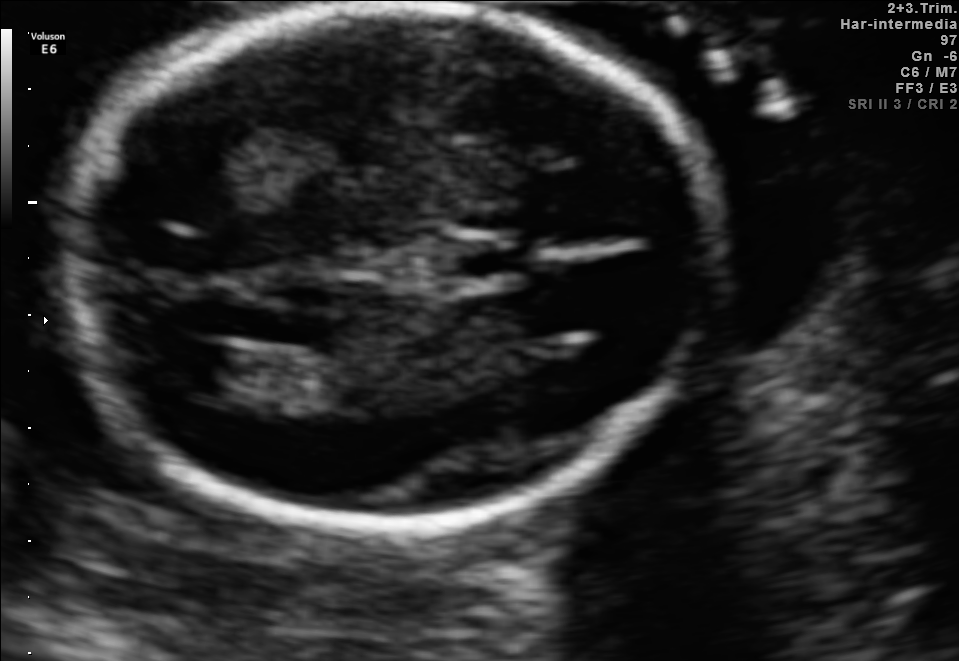
In this fetal brain, trans-ventricular plane, give the bounding box of the lateral ventricle.

[154,331,243,401]